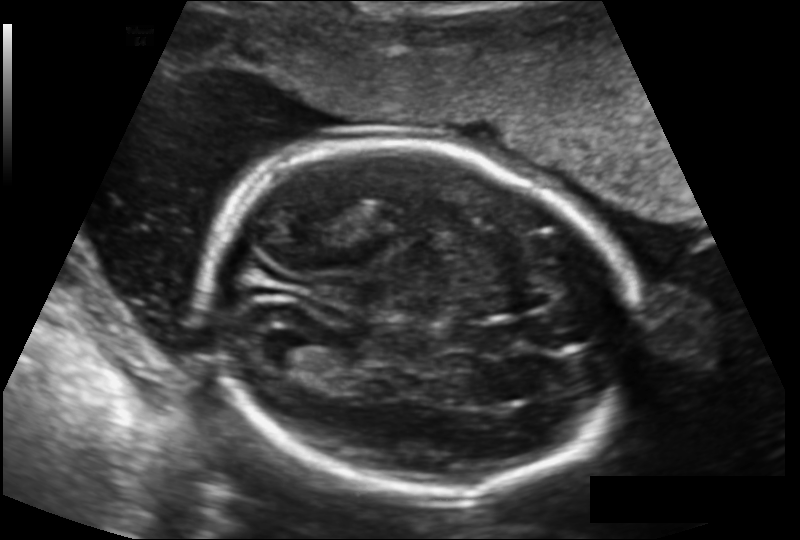
Measure the fetal head circumference shown in this ultrasound image. Image width: 114.2 mm.

Head circumference: 183.7 mm.